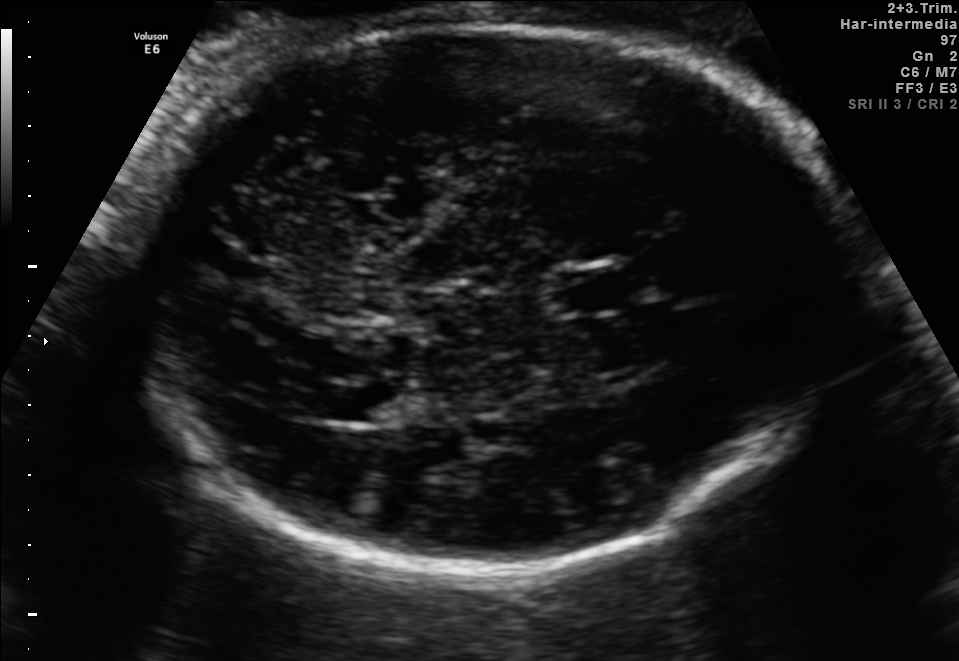
In this fetal brain, trans-thalamic plane, give the bounding box of the cavum septum pellucidum.

[555,264,633,312]